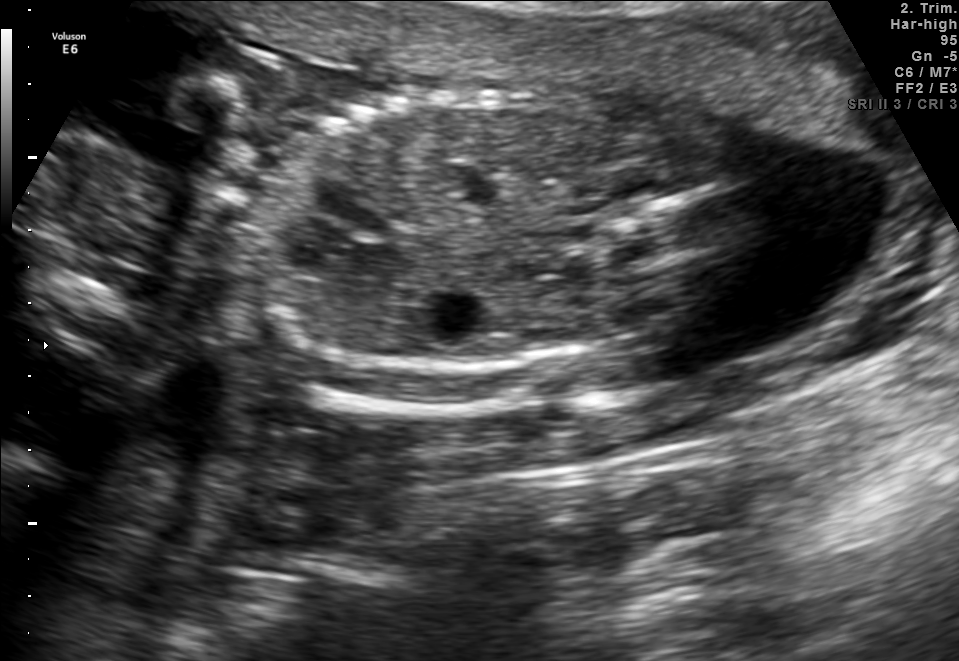
Which standard ultrasound plane is shown: fetal abdomen, fetal brain, fetal femur, fetal thorax, maternal cervix, or other? If it's fetal brain and one of the three standard brain planes (trans-thalamic, trans-cerebellum, trans-ventricular), name which.

Other